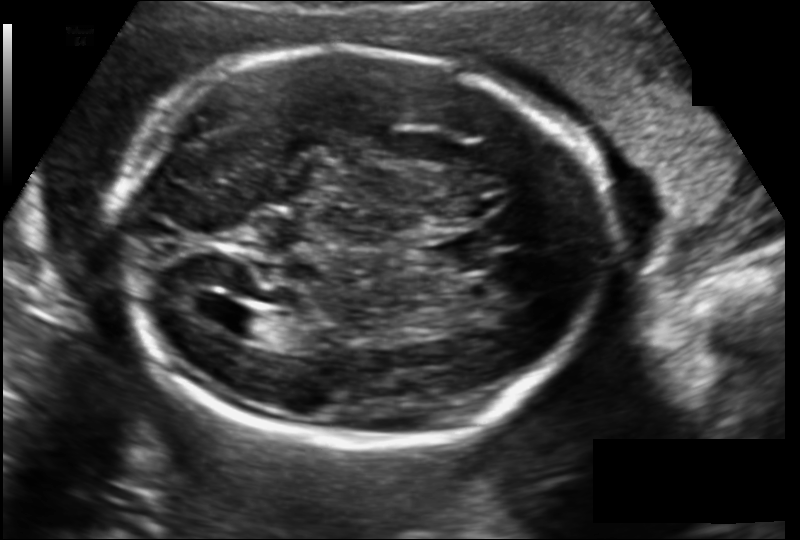
From this fetal ultrasound, estimate the head circumference (image width 119.2 mm).

Head circumference: 214.0 mm.